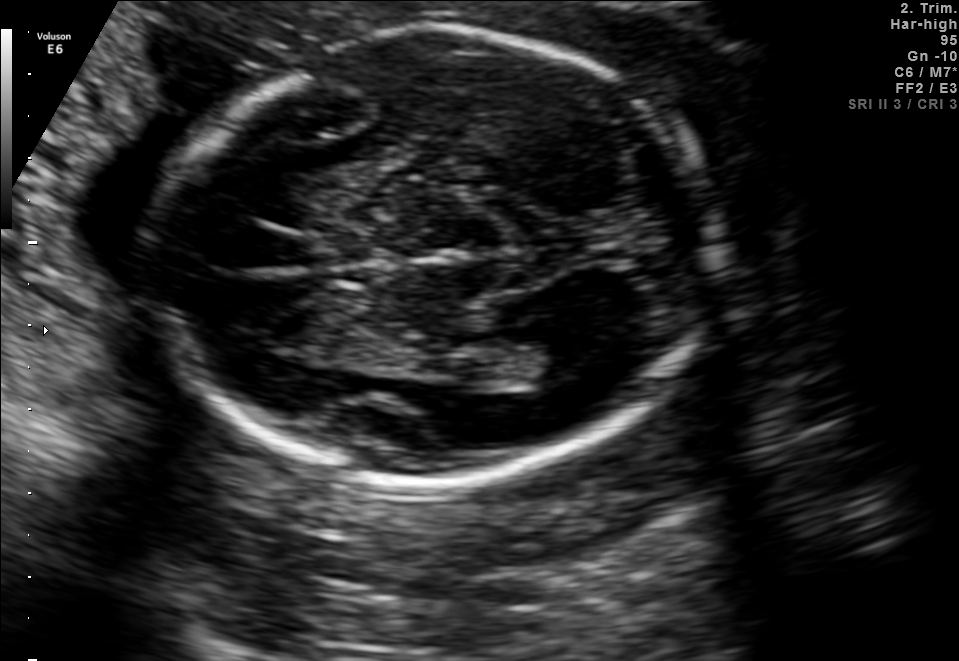
In this fetal brain, trans-ventricular plane, give the bounding box of the cavum septum pellucidum.

[305,248,384,283]